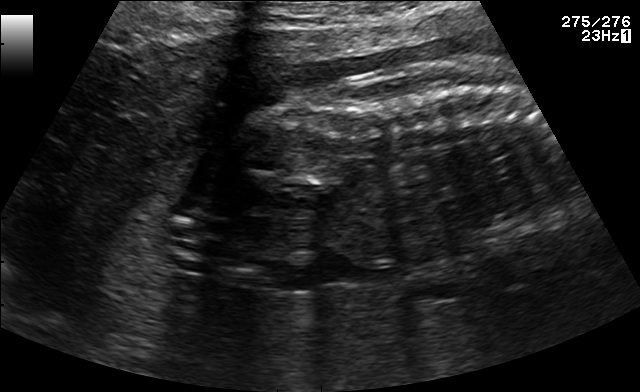
Classify this ultrasound image as one of these — fetal abdomen, fetal brain, fetal femur, fetal thorax, maternal cervix, or other. If it's fetal brain and one of the three standard brain planes (trans-thalamic, trans-cerebellum, trans-ventricular), name which.

Other